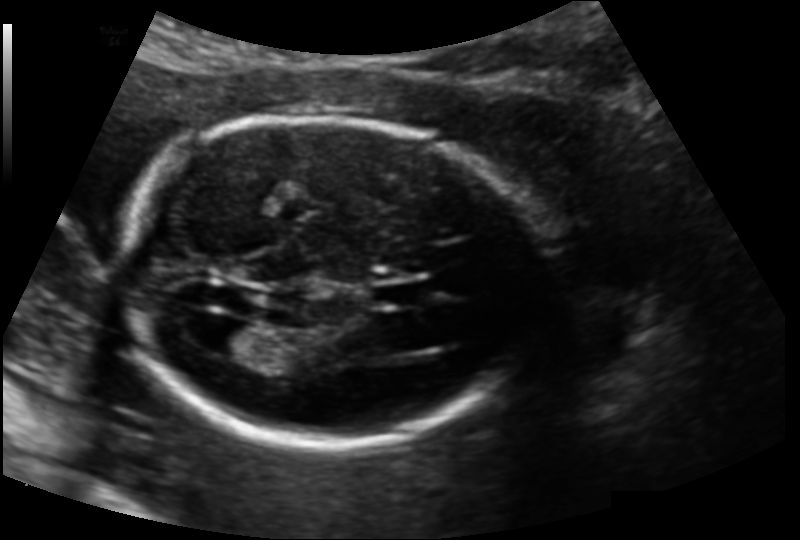
What is the fetal head circumference? Image width is 111.6 mm.

177.8 mm